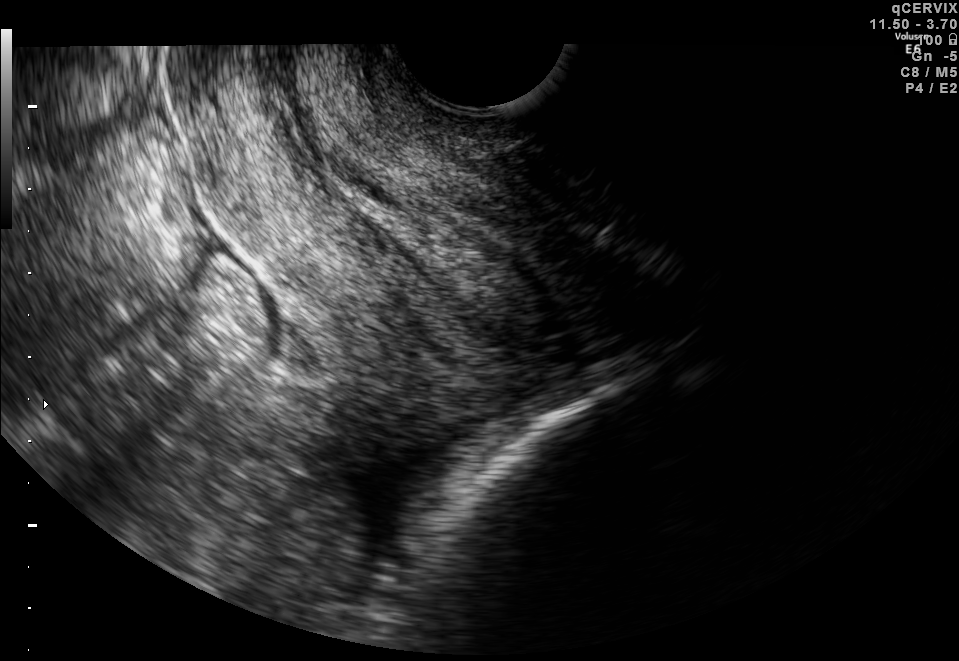
This is a 2D ultrasound frame. Does it show fetal abdomen, fetal brain, fetal femur, fetal thorax, maternal cervix, or other? If it's fetal brain and one of the three standard brain planes (trans-thalamic, trans-cerebellum, trans-ventricular), name which.

Maternal cervix